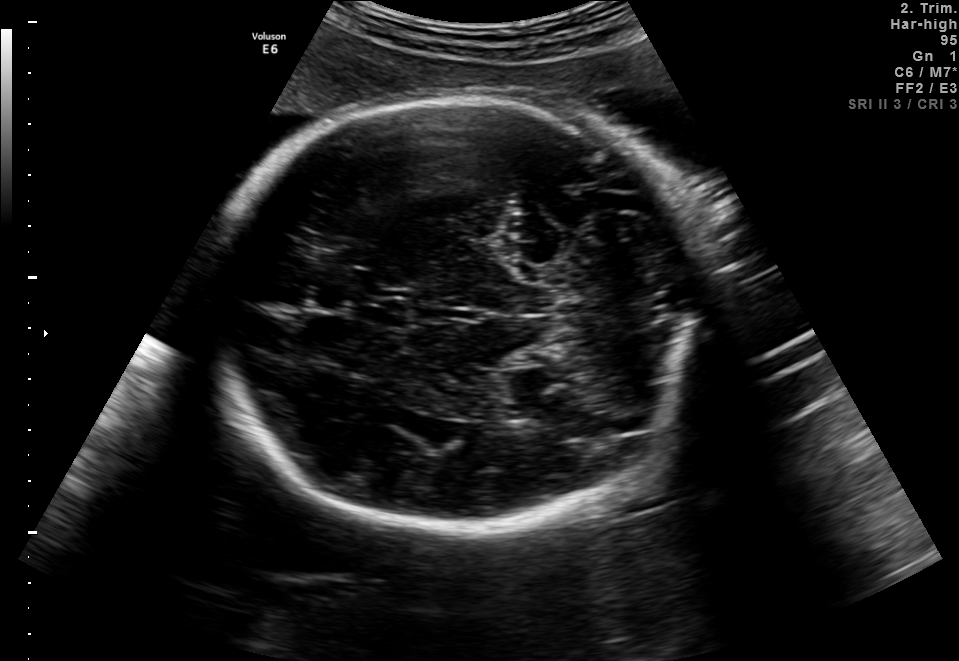
In this fetal brain, trans-thalamic plane, give the bounding box of the fetal head.

[204,97,693,536]